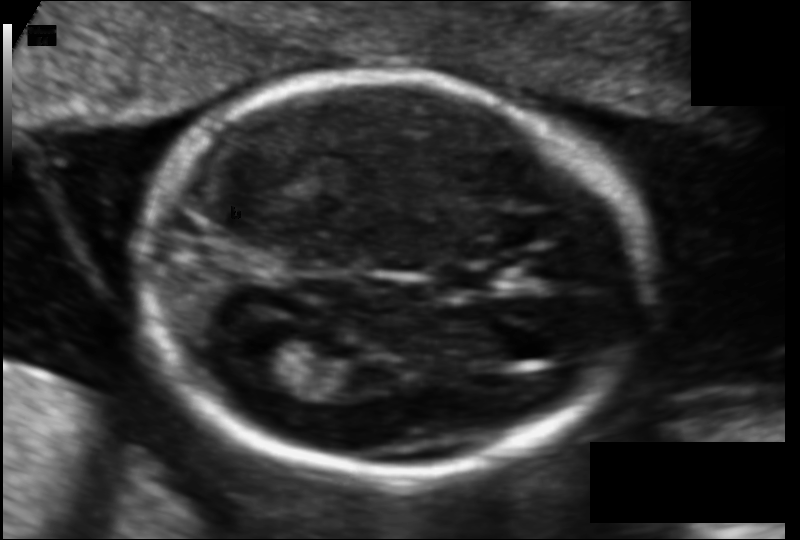
In this fetal head ultrasound, give the bounding box of the fetal head. Image width: 83.2 mm.

[136,74,644,475]